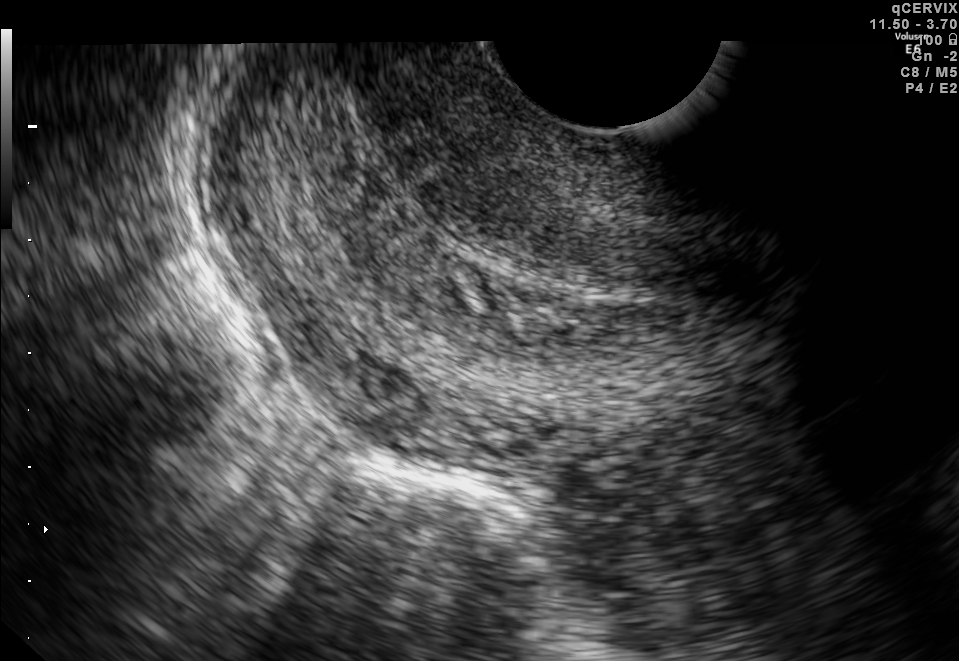
Classify this ultrasound image as one of these — fetal abdomen, fetal brain, fetal femur, fetal thorax, maternal cervix, or other. If it's fetal brain and one of the three standard brain planes (trans-thalamic, trans-cerebellum, trans-ventricular), name which.

Maternal cervix